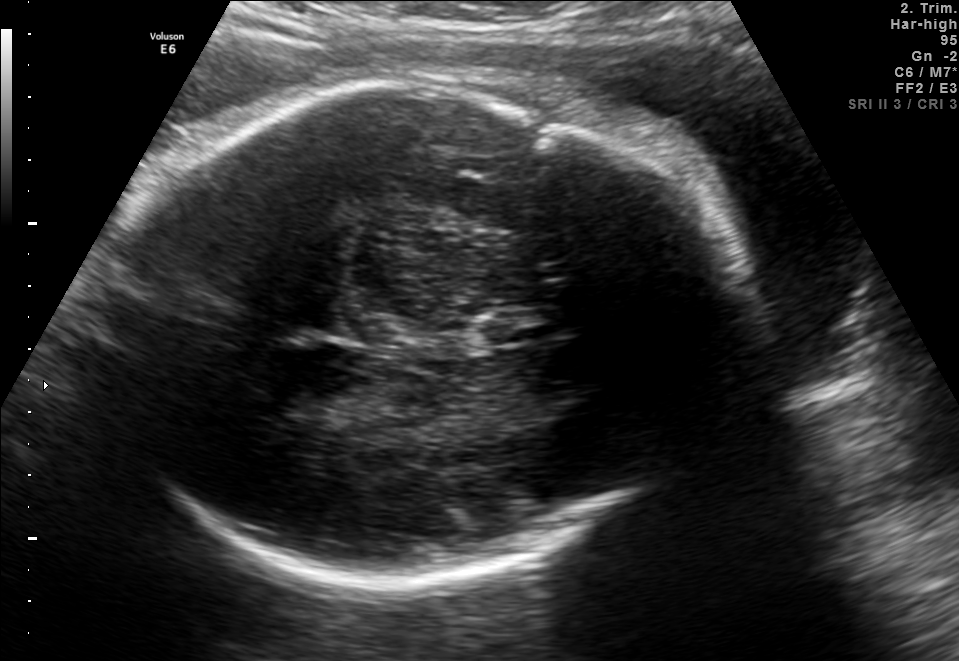
In this fetal brain, trans-thalamic plane, give bounding boxes for the head outline, cavum septum pellucidum (CSP), and lateral ventricle (LV), where visible.

Head: [82,83,739,580]